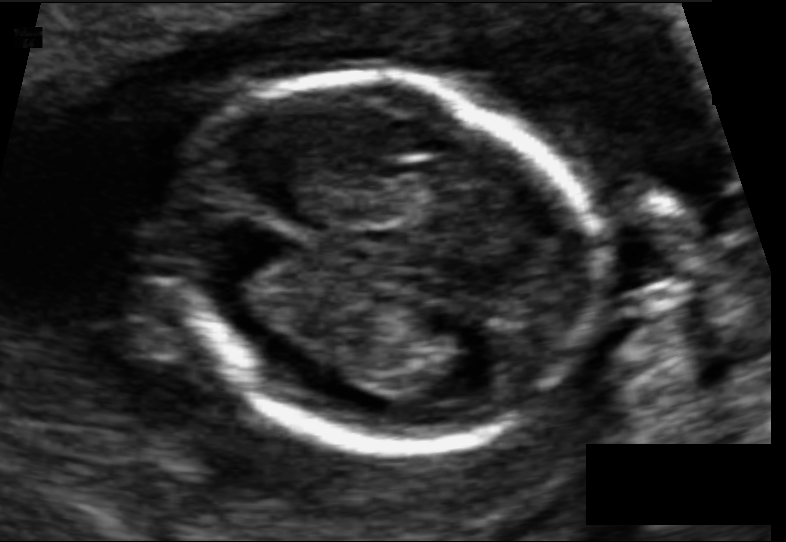
Estimate the fetal head circumference from this 2D ultrasound.

Head circumference: 97.1 mm (image width 58.4 mm).